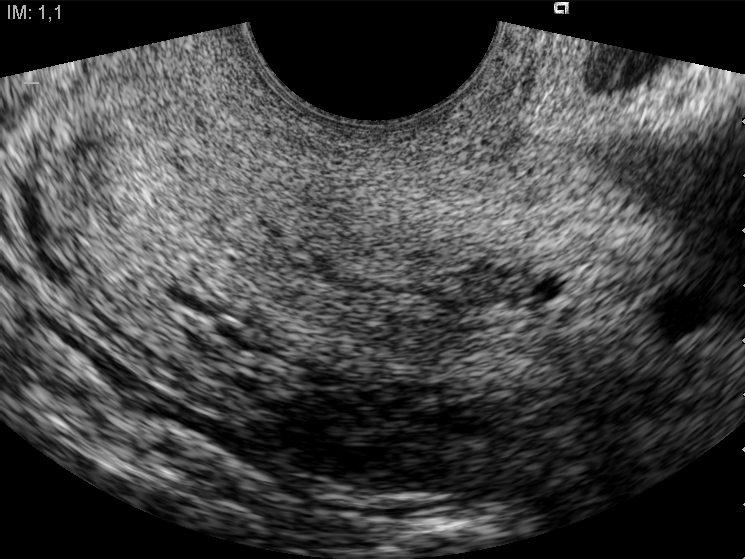
Which standard ultrasound plane is shown: fetal abdomen, fetal brain, fetal femur, fetal thorax, maternal cervix, or other? If it's fetal brain and one of the three standard brain planes (trans-thalamic, trans-cerebellum, trans-ventricular), name which.

Maternal cervix